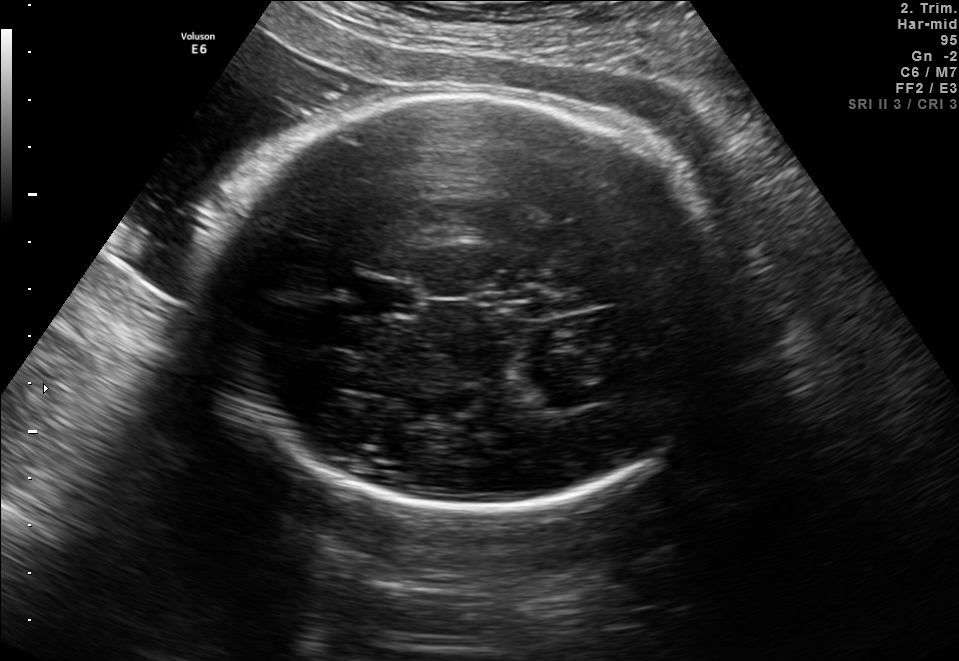
Fetal brain, trans-thalamic plane. Where is the lateral ventricle?

Lateral ventricle bounding box: [528,380,608,415]